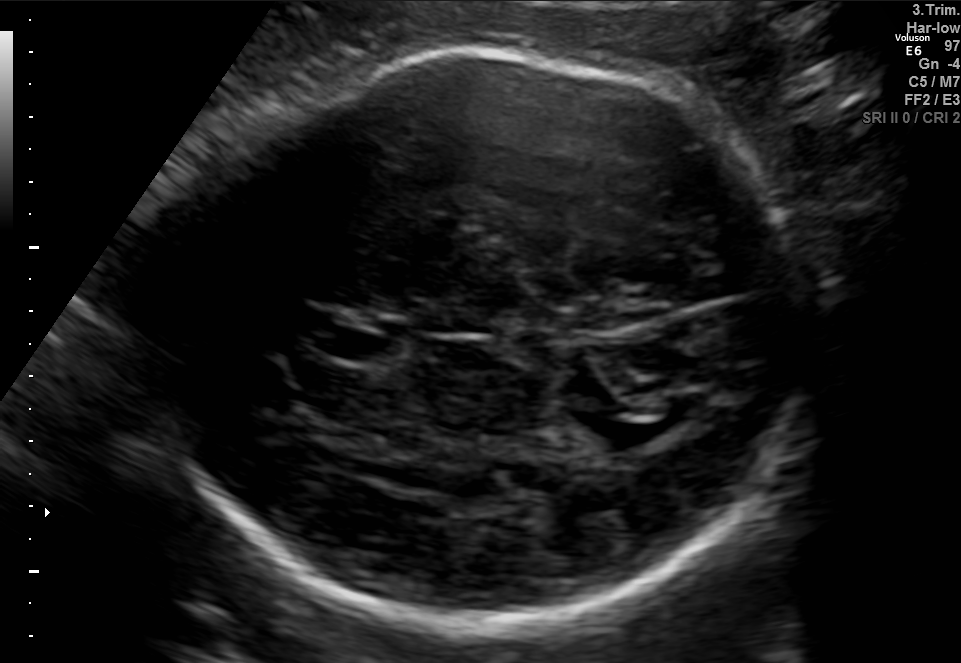
Fetal brain, trans-thalamic plane. Locate the lateral ventricle.

Lateral ventricle: [575,383,681,465]